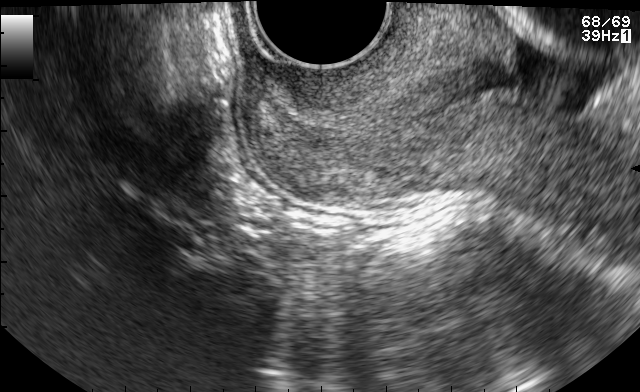
This is a 2D ultrasound frame. Does it show fetal abdomen, fetal brain, fetal femur, fetal thorax, maternal cervix, or other? If it's fetal brain and one of the three standard brain planes (trans-thalamic, trans-cerebellum, trans-ventricular), name which.

Maternal cervix